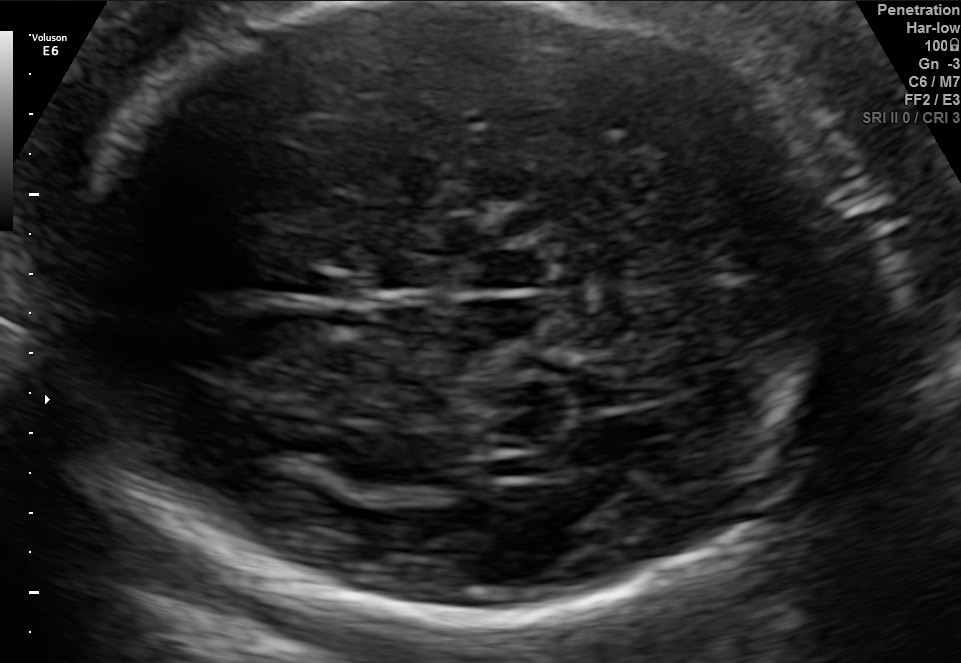
Fetal brain, trans-thalamic plane. Locate the fetal head.

Head: [44,6,869,621]